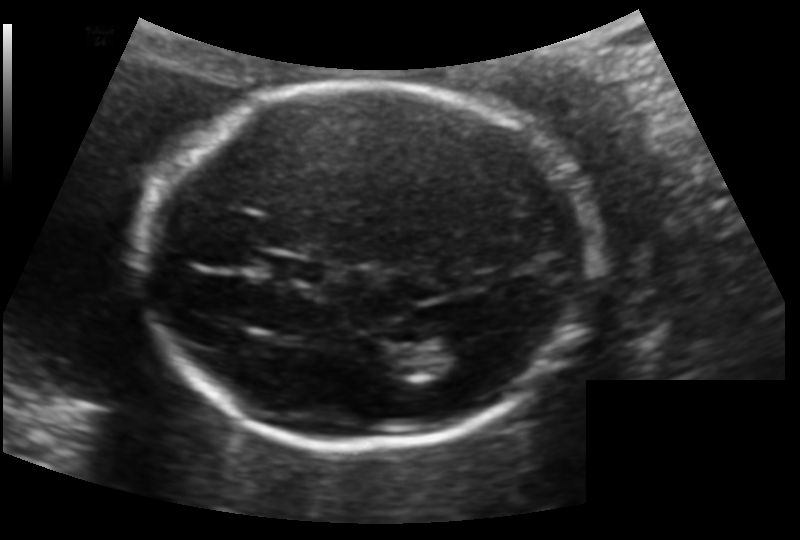
Fetal head ultrasound. Image width: 106.4 mm. Where is the fetal head?

Head bounding box: [143,83,587,449]